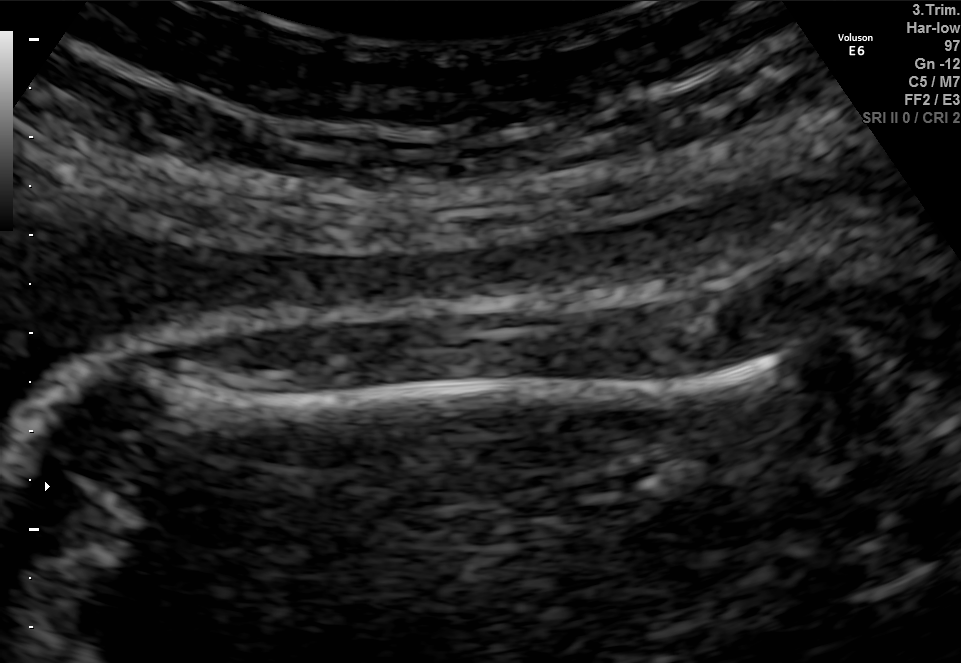
Identify the standard plane in this ultrasound image: fetal abdomen, fetal brain, fetal femur, fetal thorax, maternal cervix, or other. If it's fetal brain and one of the three standard brain planes (trans-thalamic, trans-cerebellum, trans-ventricular), name which.

Fetal femur